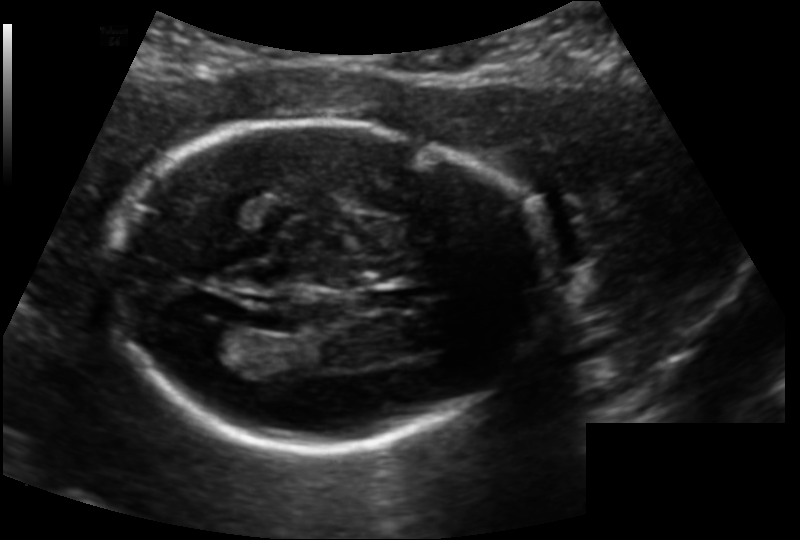
Fetal head ultrasound. Image width: 111.5 mm. Locate the cavum septum pellucidum.

CSP: [367,289,418,310]